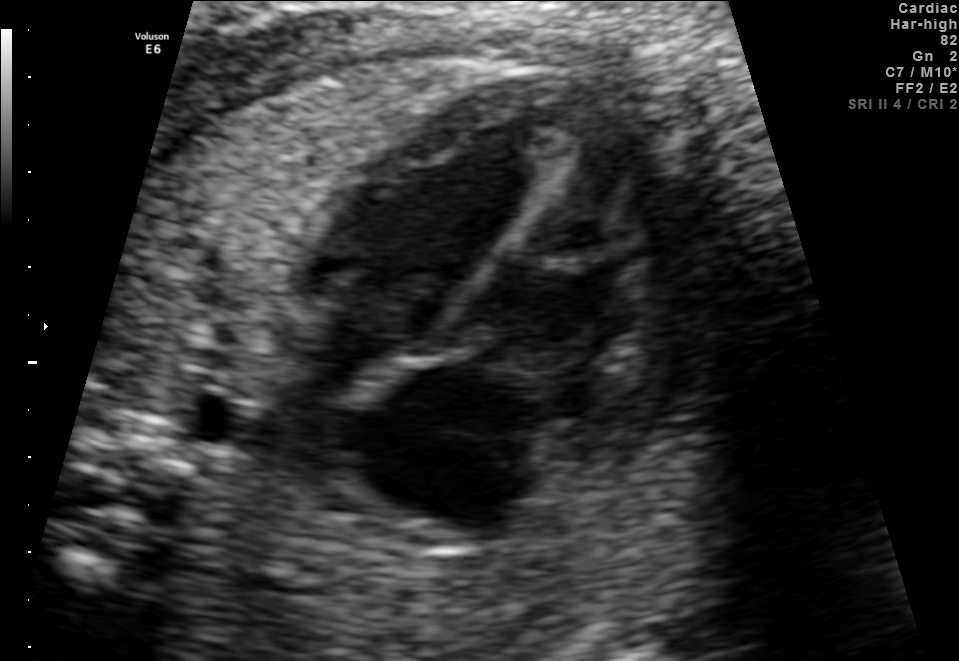
Identify the standard plane in this ultrasound image: fetal abdomen, fetal brain, fetal femur, fetal thorax, maternal cervix, or other. If it's fetal brain and one of the three standard brain planes (trans-thalamic, trans-cerebellum, trans-ventricular), name which.

Fetal thorax